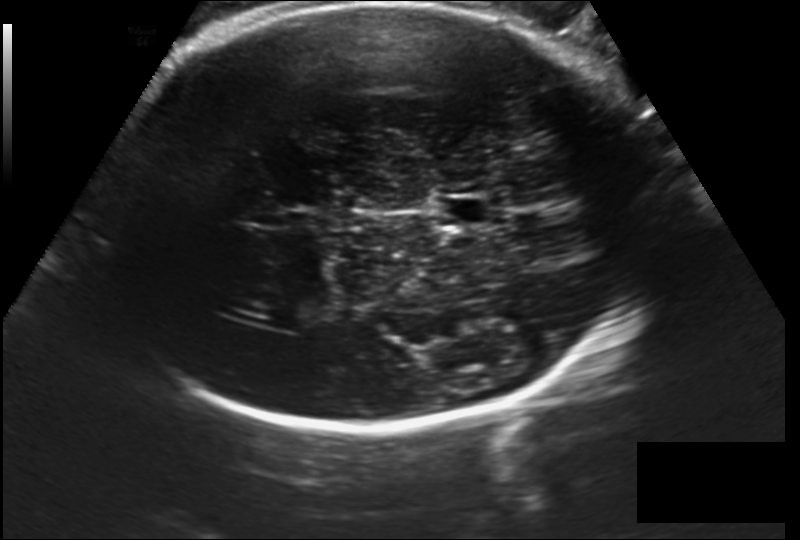
Fetal head ultrasound. Image width: 162.0 mm. Locate the cavum septum pellucidum.

CSP: [434,194,490,228]